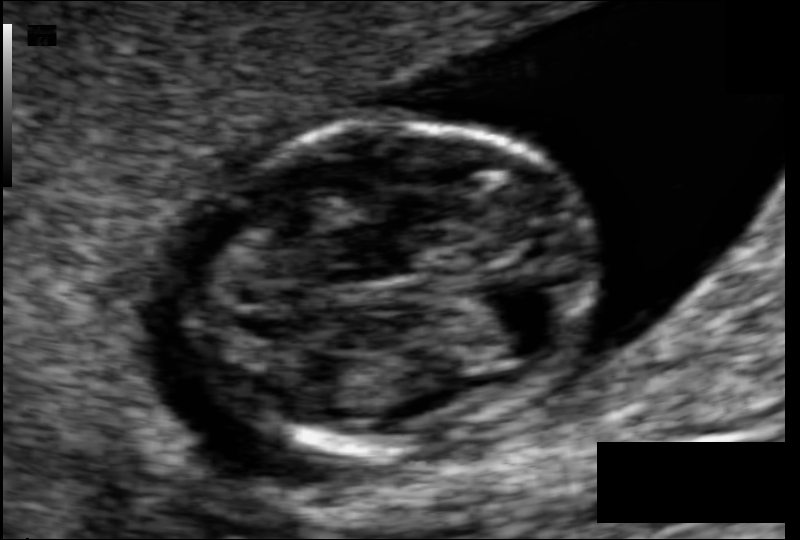
Measure the fetal head circumference shown in this ultrasound image. Image width: 49.9 mm.

Head circumference: 76.3 mm.